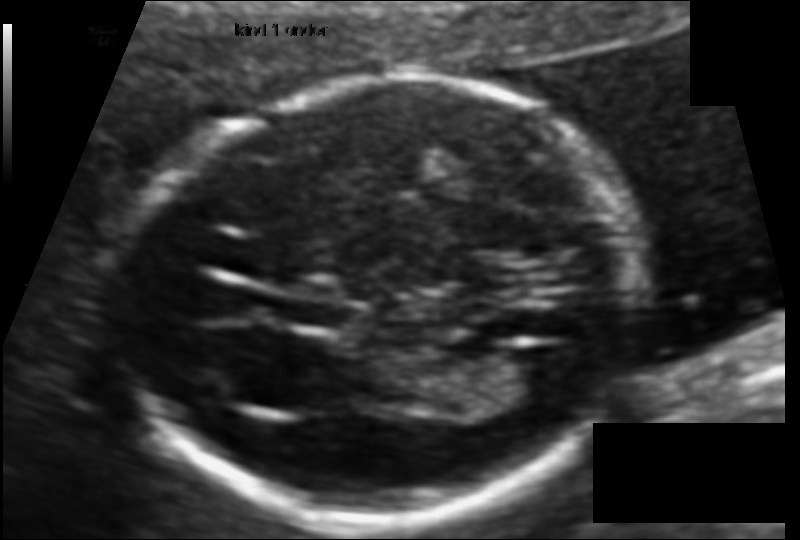
Fetal head ultrasound. Image width: 75.7 mm. Where is the fetal head?

Head bounding box: [122,82,638,520]